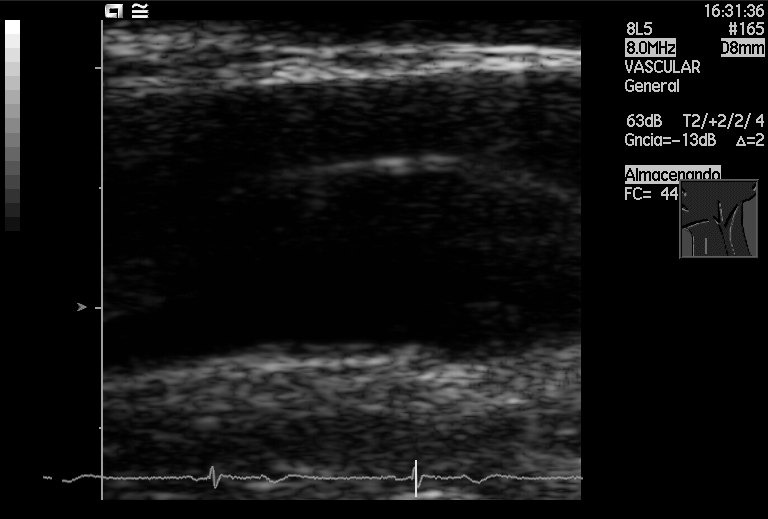
This is a 2D ultrasound frame. Does it show fetal abdomen, fetal brain, fetal femur, fetal thorax, maternal cervix, or other? If it's fetal brain and one of the three standard brain planes (trans-thalamic, trans-cerebellum, trans-ventricular), name which.

Other